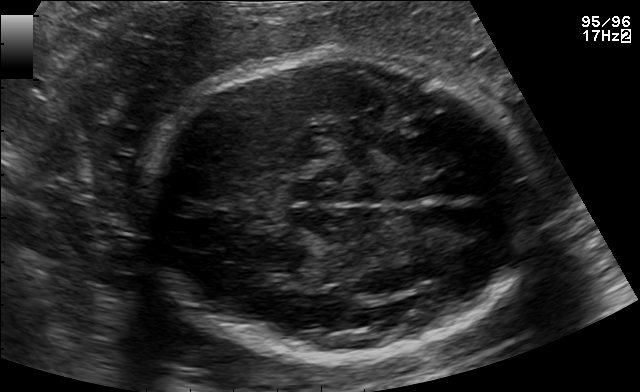
In this fetal brain, trans-thalamic plane, give the bounding box of the fetal head.

[146,55,529,358]